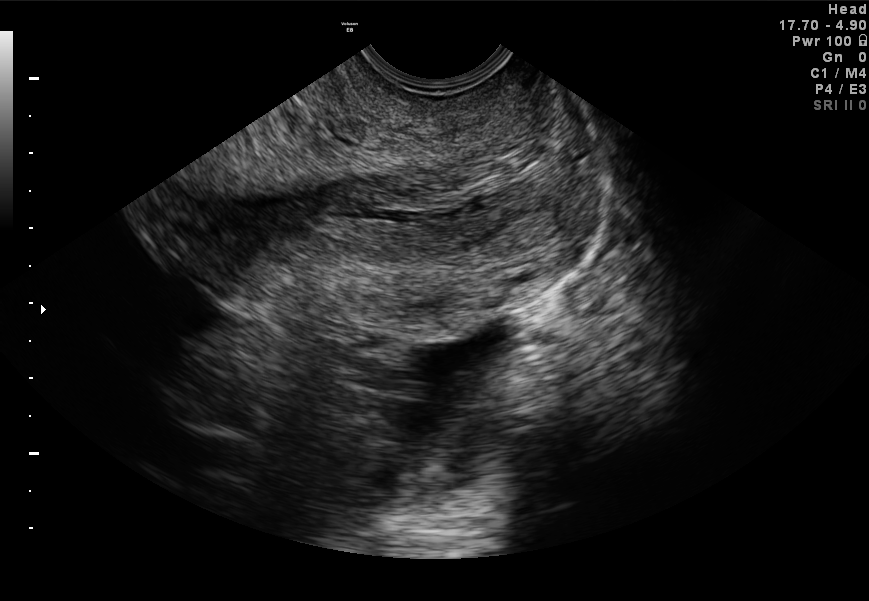
Classify this ultrasound image as one of these — fetal abdomen, fetal brain, fetal femur, fetal thorax, maternal cervix, or other. If it's fetal brain and one of the three standard brain planes (trans-thalamic, trans-cerebellum, trans-ventricular), name which.

Maternal cervix